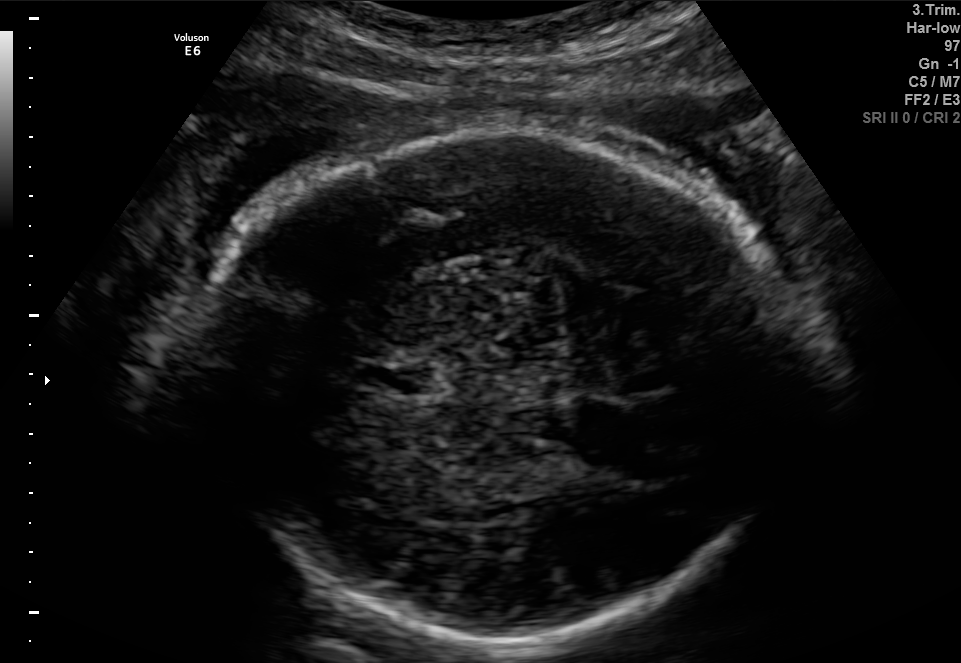
In this fetal brain, trans-thalamic plane, give bounding boxes for the head outline, cavum septum pellucidum (CSP), and lateral ventricle (LV), where visible.

Head: [188,130,809,643]
CSP: [357,360,420,398]